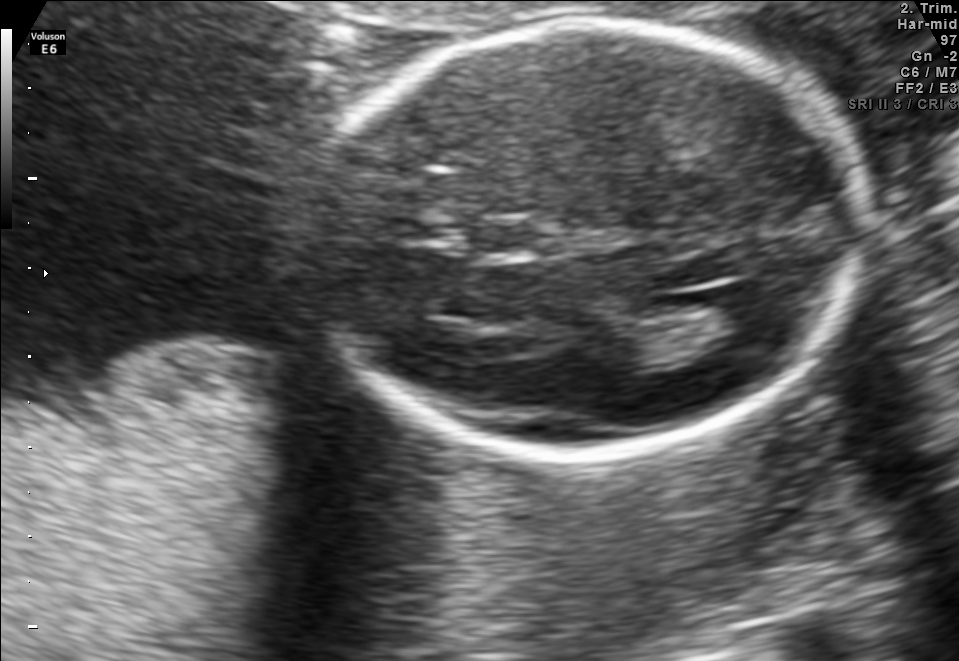
Fetal brain, trans-ventricular plane. Give [x1,y1,x2,y2] bounding boxes for each visible structure among: fetal head, CSP, LV.

Head: [305,15,874,462]
CSP: [473,217,536,261]
Lateral ventricle: [706,272,791,346]